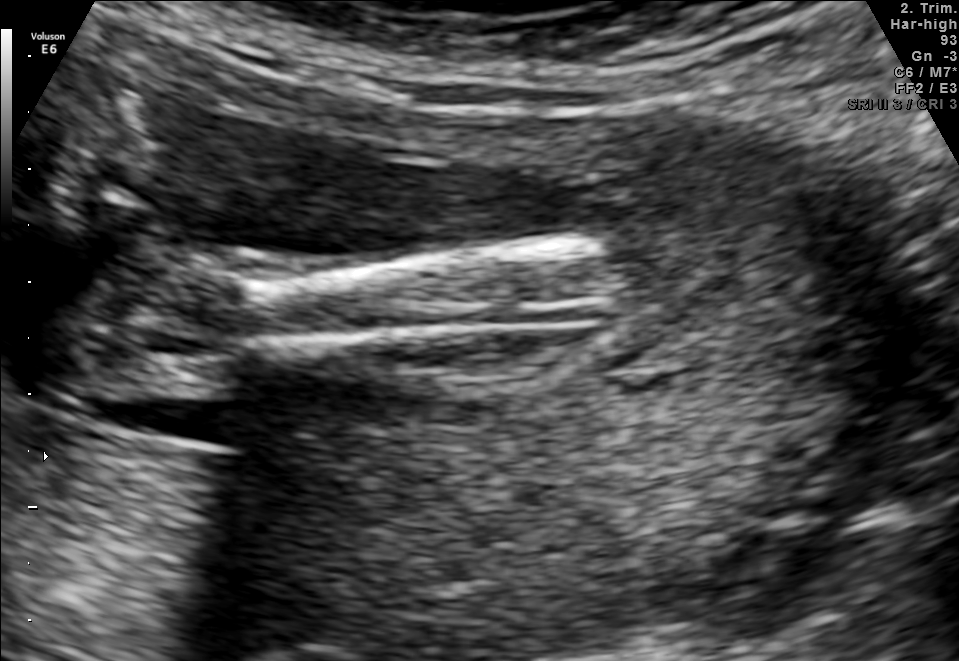
Identify the standard plane in this ultrasound image: fetal abdomen, fetal brain, fetal femur, fetal thorax, maternal cervix, or other. If it's fetal brain and one of the three standard brain planes (trans-thalamic, trans-cerebellum, trans-ventricular), name which.

Other